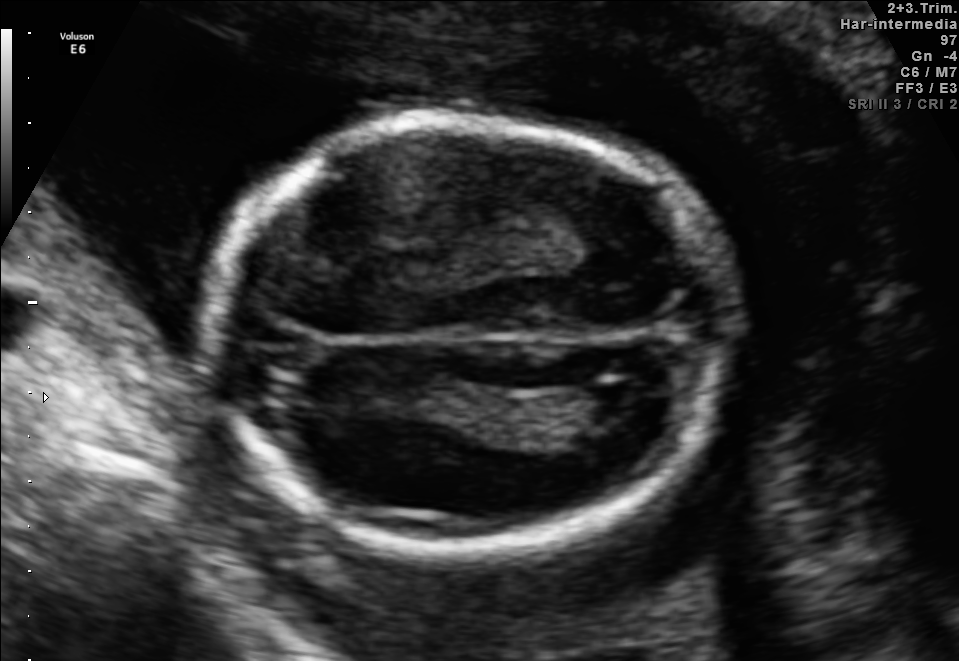
Fetal brain, trans-ventricular plane. Locate the lateral ventricle.

Lateral ventricle: [569,374,649,430]